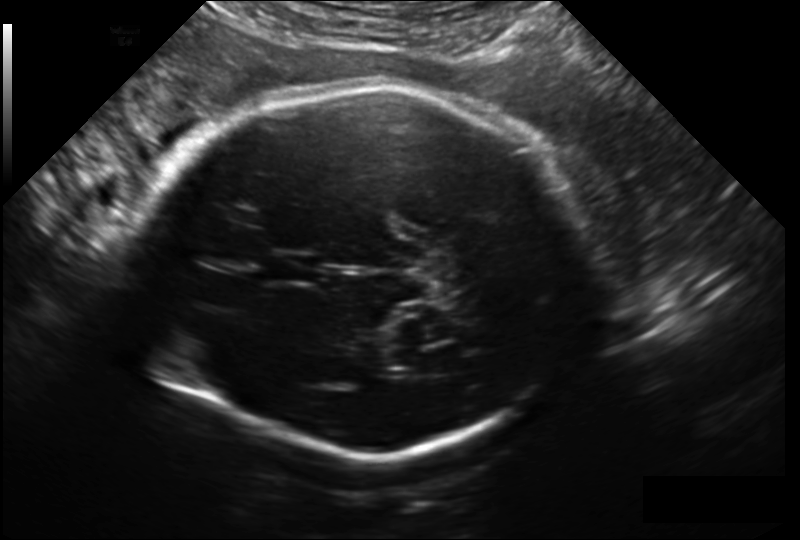
Fetal head ultrasound. Image width: 167.2 mm. Where is the lateral ventricle?

Lateral ventricle bounding box: [386,349,443,376]